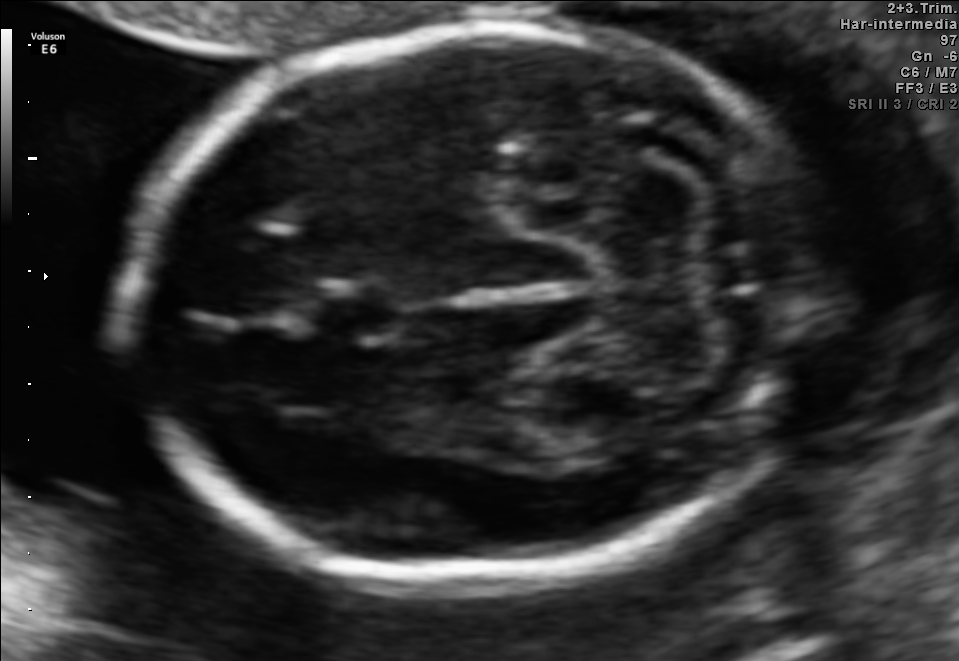
Fetal brain, trans-cerebellum plane. Where is the fetal head?

Head bounding box: [124,20,817,583]